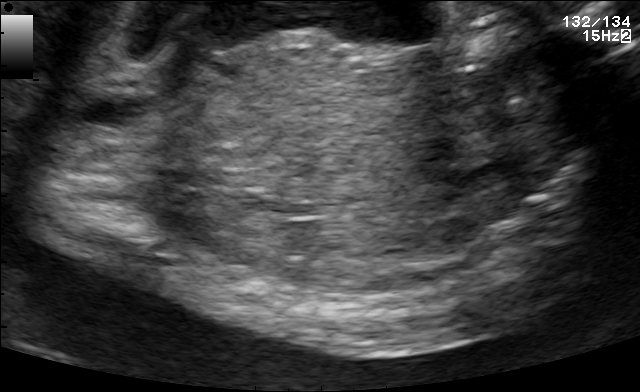
Which standard ultrasound plane is shown: fetal abdomen, fetal brain, fetal femur, fetal thorax, maternal cervix, or other? If it's fetal brain and one of the three standard brain planes (trans-thalamic, trans-cerebellum, trans-ventricular), name which.

Other